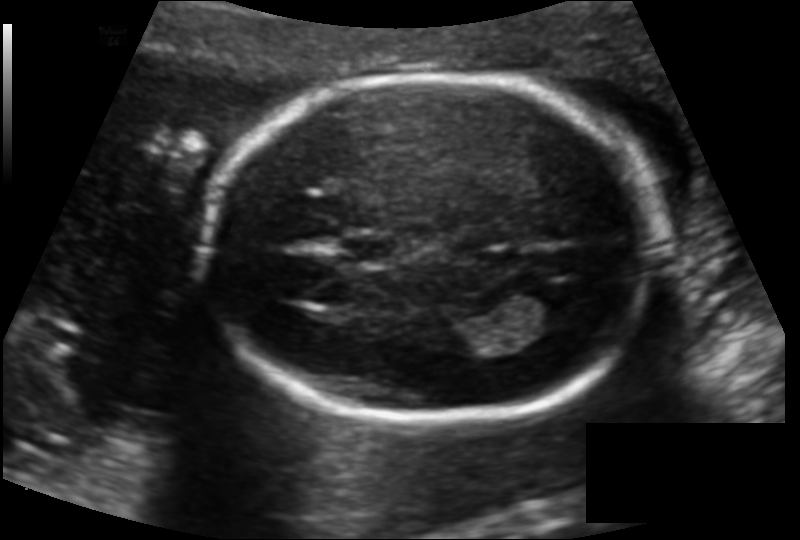
Fetal head ultrasound. Image width: 104.1 mm. Locate the fetal head and, if visible, the cavum septum pellucidum (CSP) and lateral ventricle (LV). Give bounding boxes as [x1,y1,x2,y2].

Head: [205,76,653,420]
CSP: [340,233,401,265]
Lateral ventricle: [517,270,595,336]